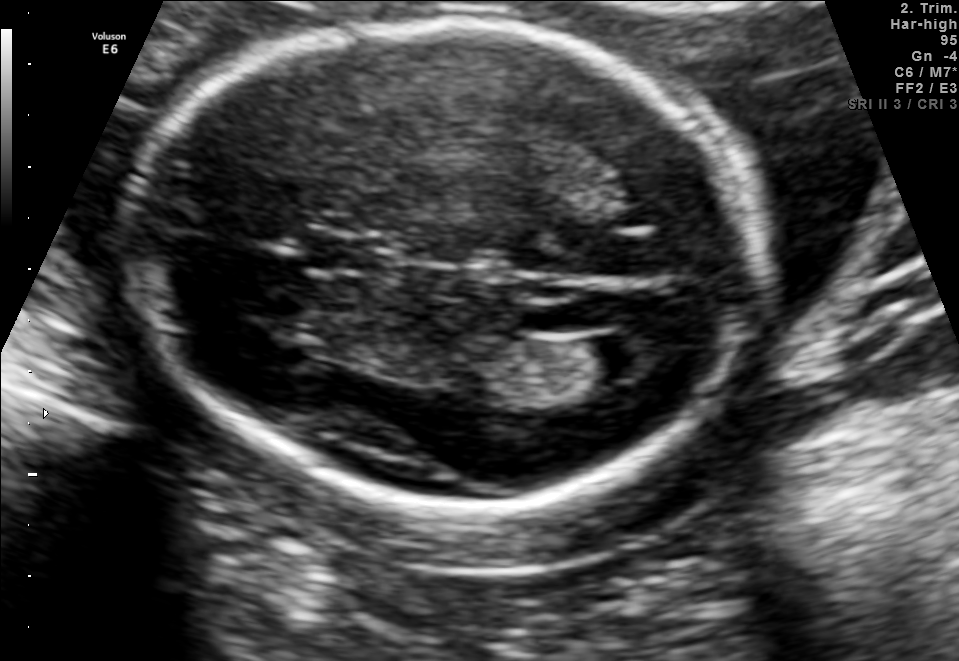
Fetal brain, trans-ventricular plane. Give [x1,y1,x2,y2] bounding boxes for each visible structure among: fetal head, CSP, LV.

Head: [114,6,785,521]
CSP: [297,223,402,287]
Lateral ventricle: [583,319,667,387]